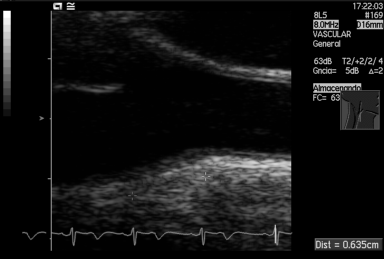
Which standard ultrasound plane is shown: fetal abdomen, fetal brain, fetal femur, fetal thorax, maternal cervix, or other? If it's fetal brain and one of the three standard brain planes (trans-thalamic, trans-cerebellum, trans-ventricular), name which.

Other